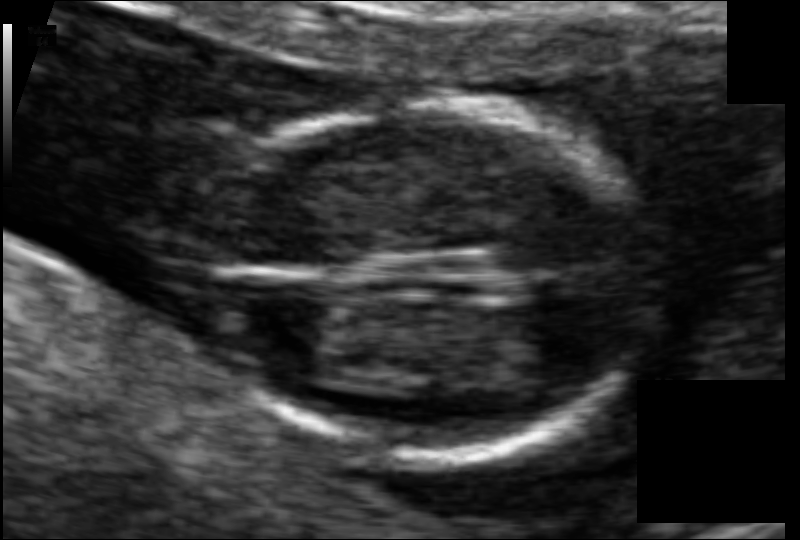
In this fetal head ultrasound, give bounding boxes for the head outline, cavum septum pellucidum (CSP), and lateral ventricle (LV), where visible. Image width: 51.8 mm.

Head: [194,103,656,460]